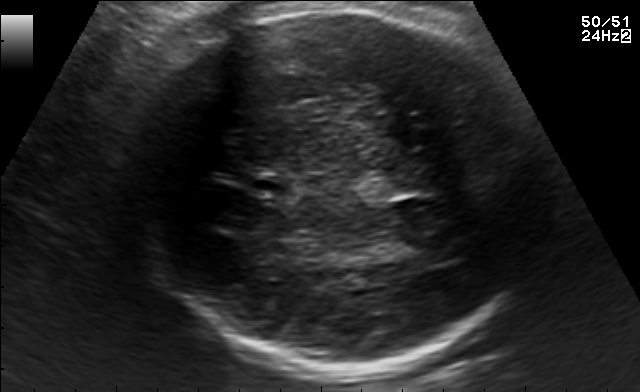
Fetal brain, trans-thalamic plane. Give [x1,y1,x2,y2] bounding boxes for each visible structure among: fetal head, CSP, LV.

Head: [132,8,537,372]
CSP: [251,175,290,195]